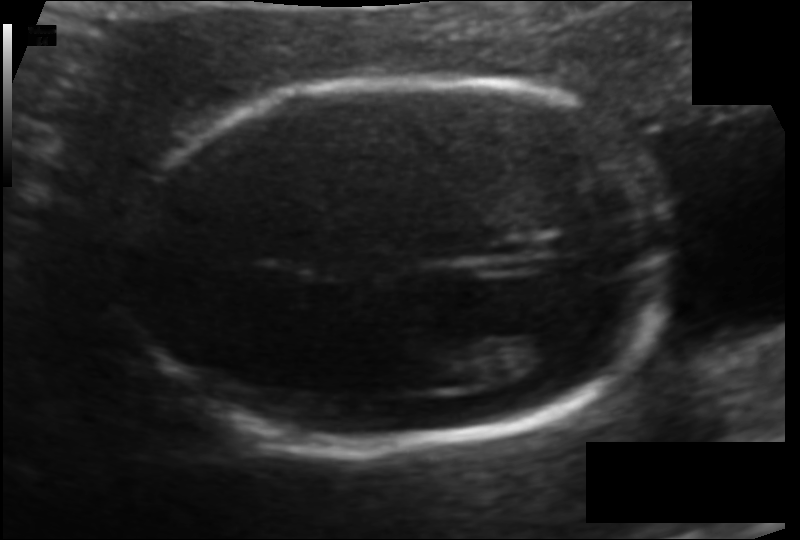
In this fetal head ultrasound, give bounding boxes for the head outline, cavum septum pellucidum (CSP), and lateral ventricle (LV), where visible. Image width: 83.8 mm.

Head: [126,73,677,446]